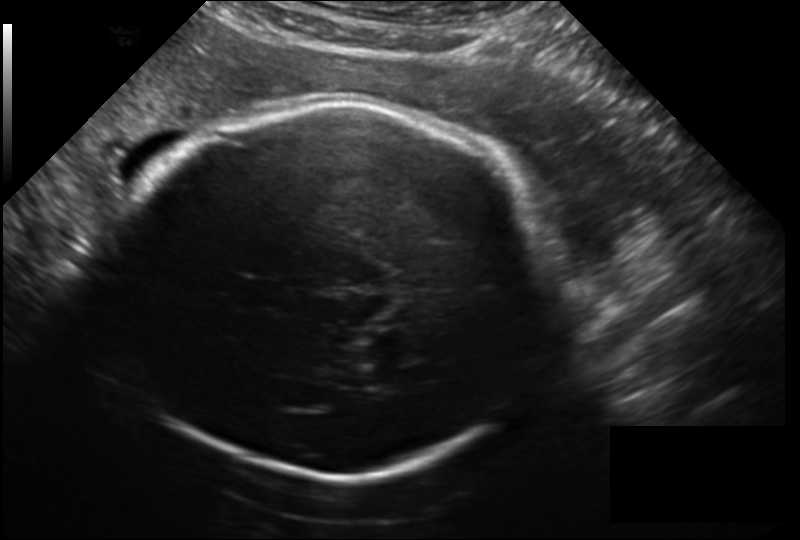
Fetal head ultrasound. Image width: 167.3 mm. Locate the fetal head and, if visible, the cavum septum pellucidum (CSP) and lateral ventricle (LV). Give bounding boxes as [x1,y1,x2,y2].

Head: [116,101,546,475]